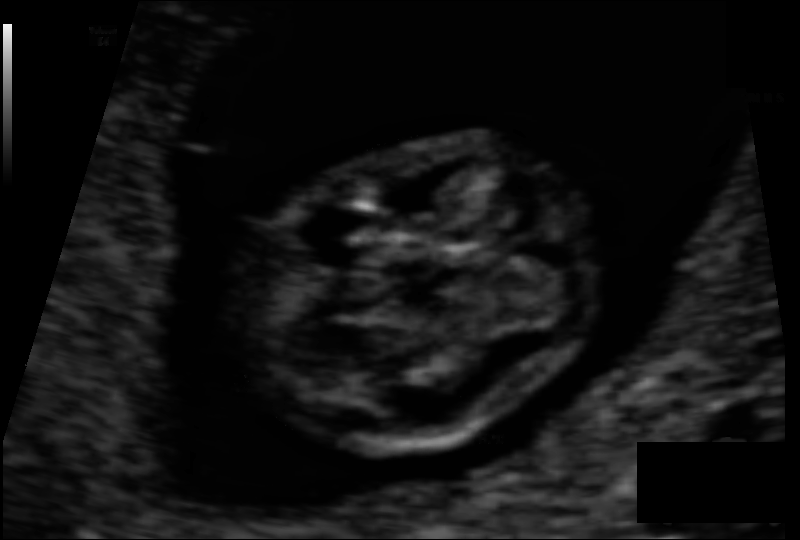
Estimate the fetal head circumference from this 2D ultrasound. Image width: 48.2 mm.

Head circumference: 65.0 mm.